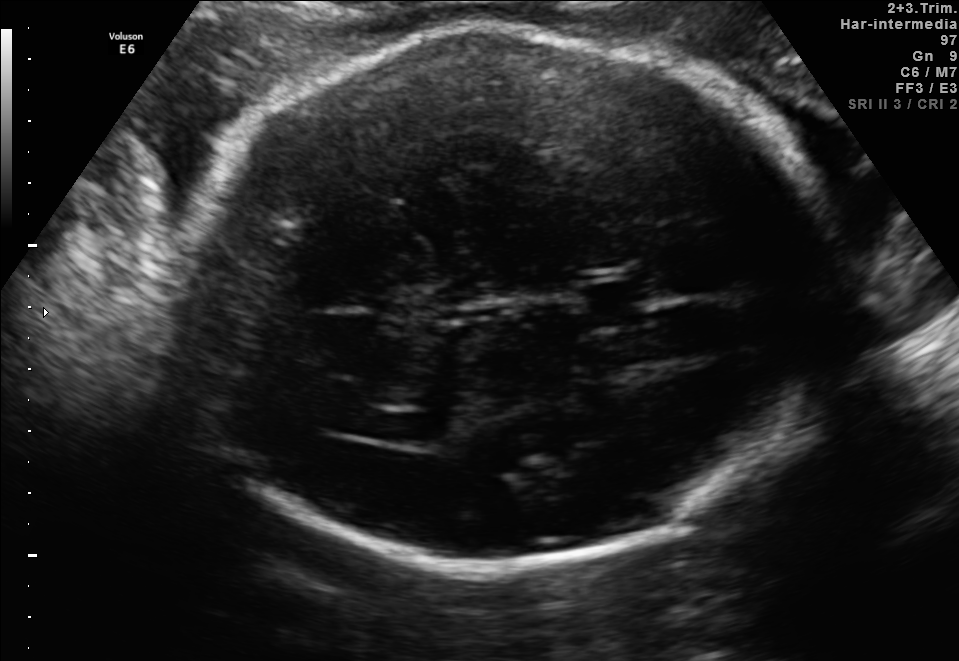
In this fetal brain, trans-ventricular plane, give the bounding box of the fetal head.

[161,17,856,576]